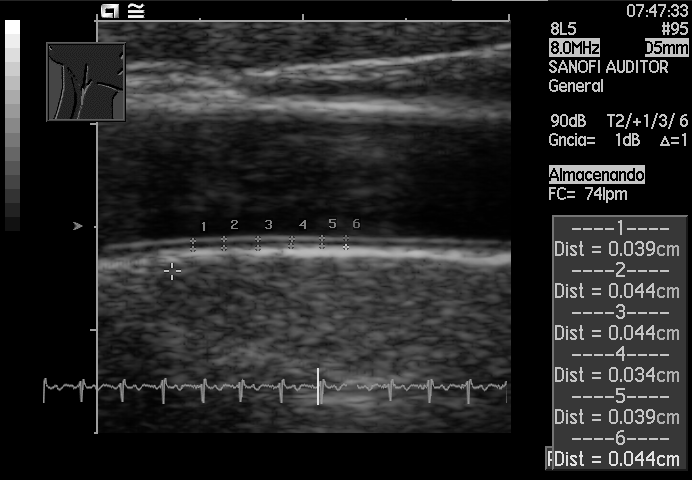
Classify this ultrasound image as one of these — fetal abdomen, fetal brain, fetal femur, fetal thorax, maternal cervix, or other. If it's fetal brain and one of the three standard brain planes (trans-thalamic, trans-cerebellum, trans-ventricular), name which.

Other